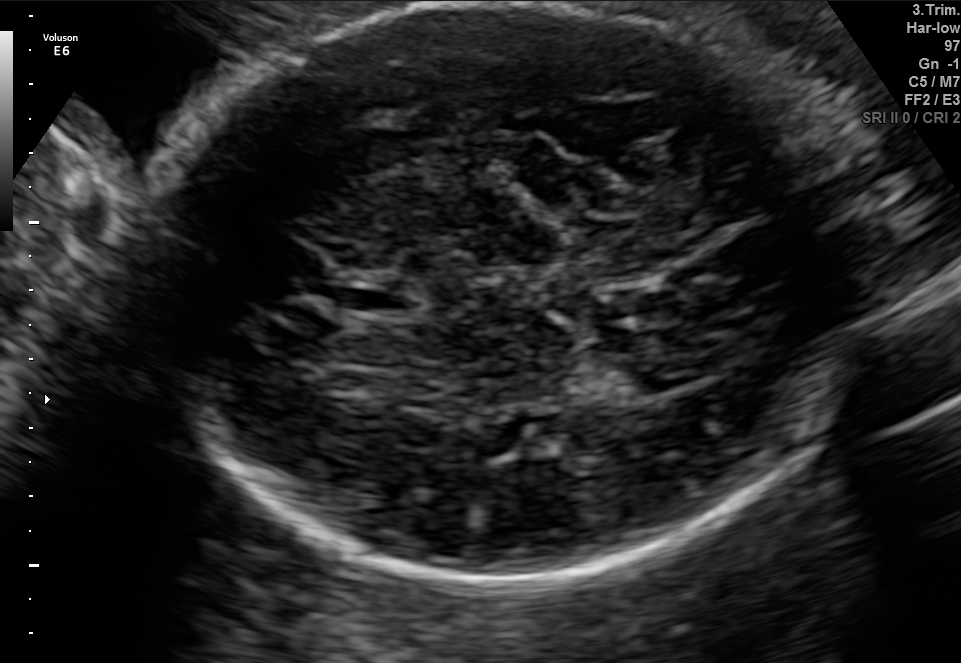
Fetal brain, trans-thalamic plane. Locate the cavum septum pellucidum.

CSP: [337,282,419,312]